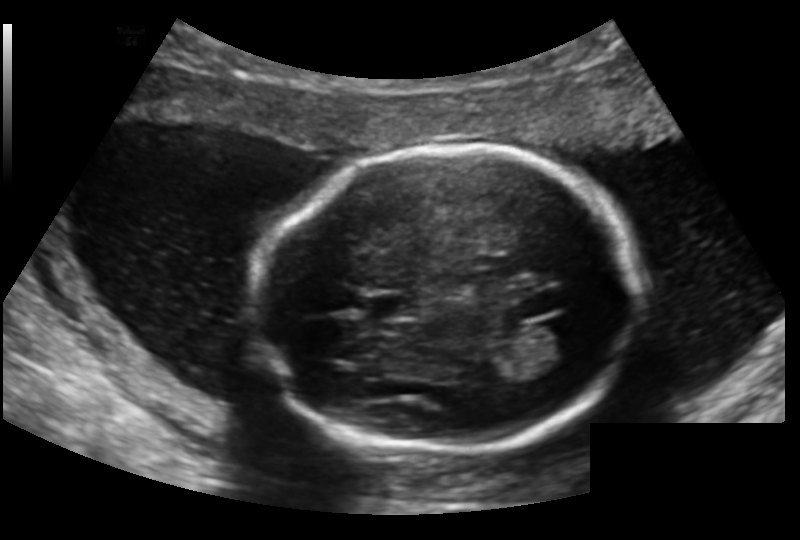
Measure the fetal head circumference shown in this ultrasound image. Image width: 127.4 mm.

Head circumference: 178.1 mm.